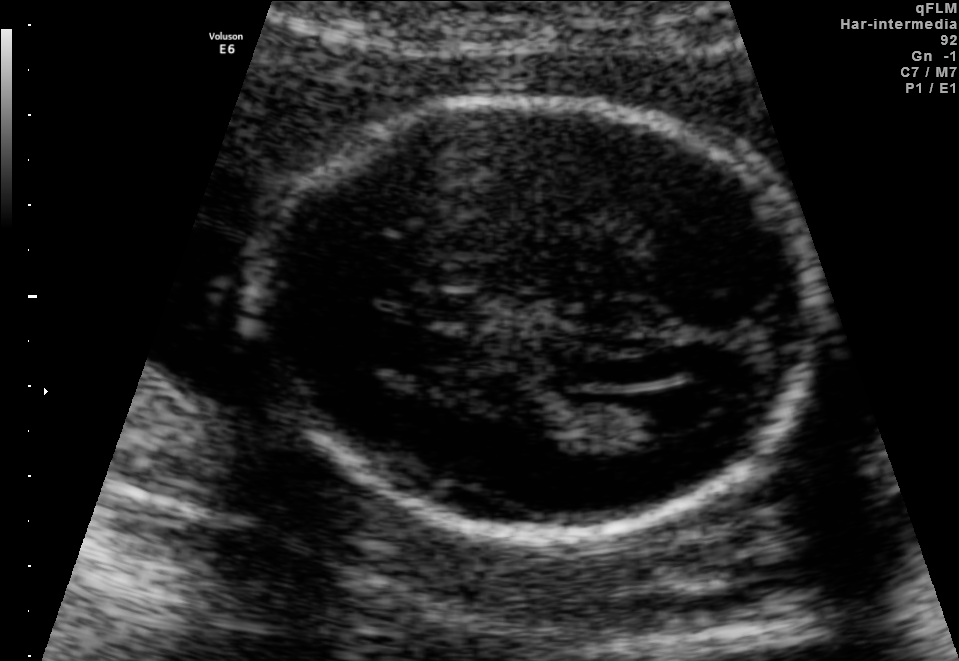
Fetal brain, trans-ventricular plane. Where is the fetal head?

Head bounding box: [238,91,829,544]